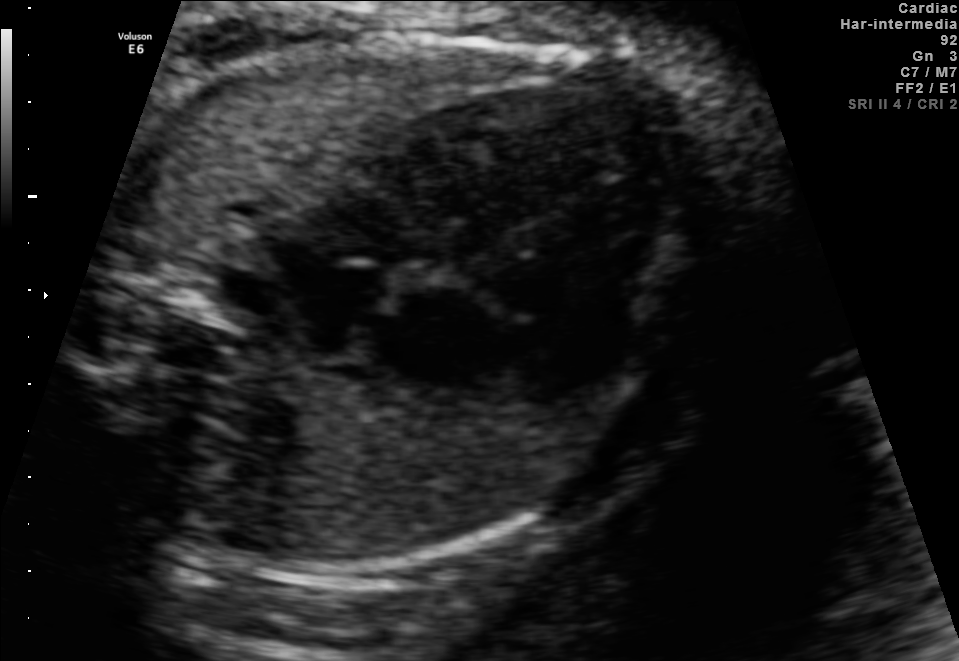
Which standard ultrasound plane is shown: fetal abdomen, fetal brain, fetal femur, fetal thorax, maternal cervix, or other? If it's fetal brain and one of the three standard brain planes (trans-thalamic, trans-cerebellum, trans-ventricular), name which.

Fetal thorax